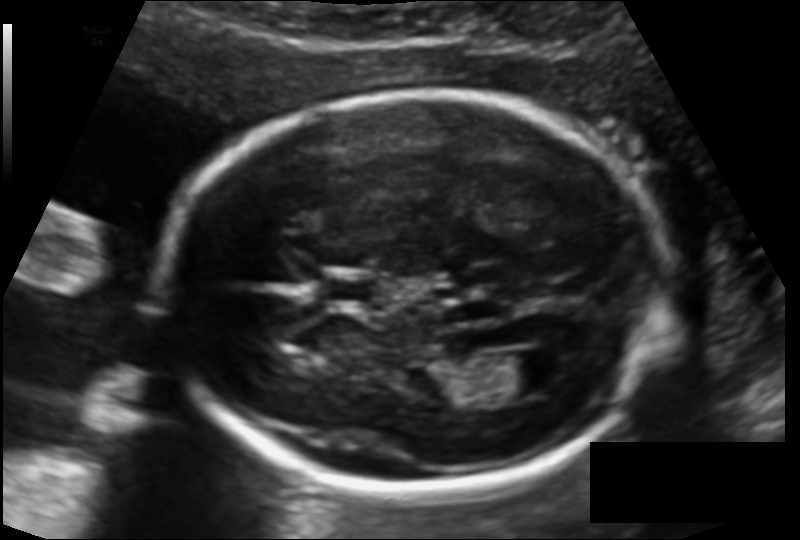
Measure the fetal head circumference shown in this ultrasound image. Image width: 101.2 mm.

Head circumference: 181.7 mm.